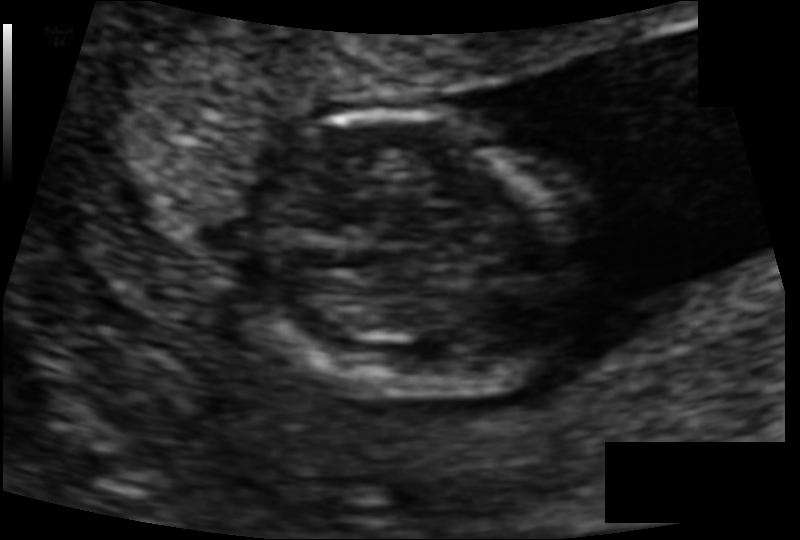
Estimate the fetal head circumference from this 2D ultrasound.

Head circumference: 76.2 mm (image width 62.1 mm).